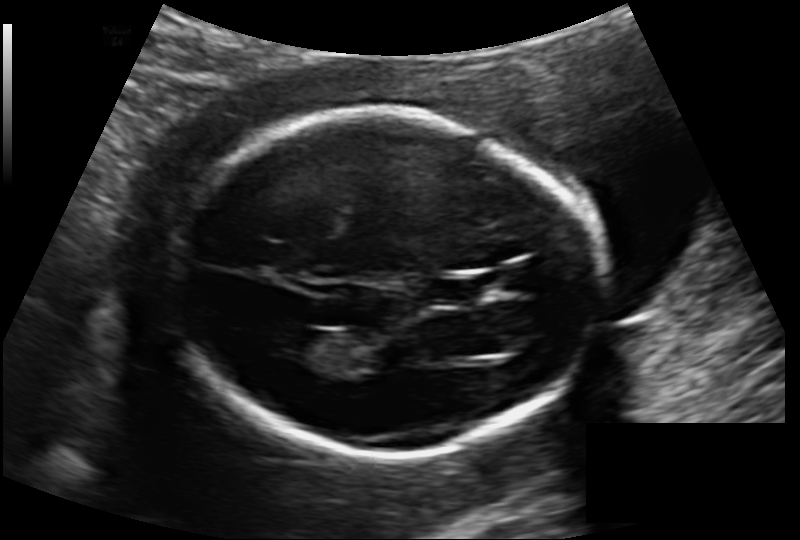
What is the fetal head circumference? Image width is 106.3 mm.

166.8 mm